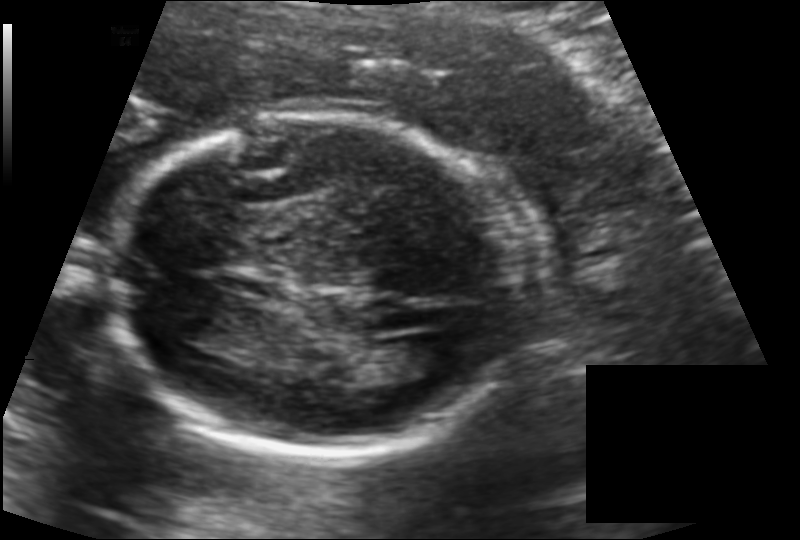
Fetal head ultrasound. Image width: 113.5 mm. Locate the fetal head and, if visible, the cavum septum pellucidum (CSP) and lateral ventricle (LV). Give bounding boxes as [x1,y1,x2,y2].

Head: [111,115,522,459]